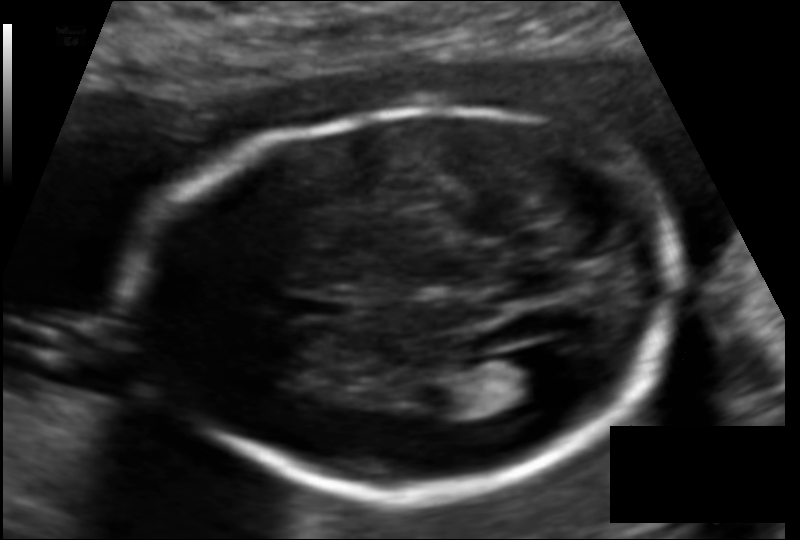
Fetal head ultrasound. Image width: 91.1 mm. Locate the fetal head.

Head: [158,109,680,492]